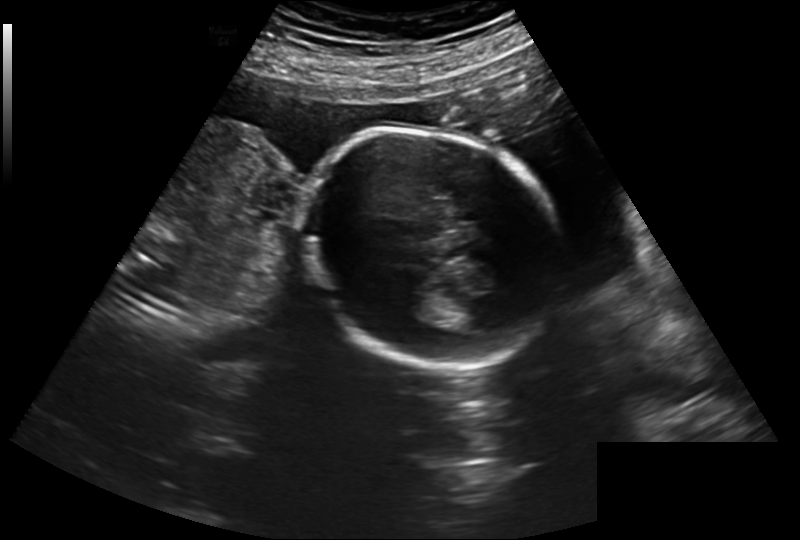
Measure the fetal head circumference shown in this ultrasound image. Image width: 207.9 mm.

Head circumference: 214.4 mm.